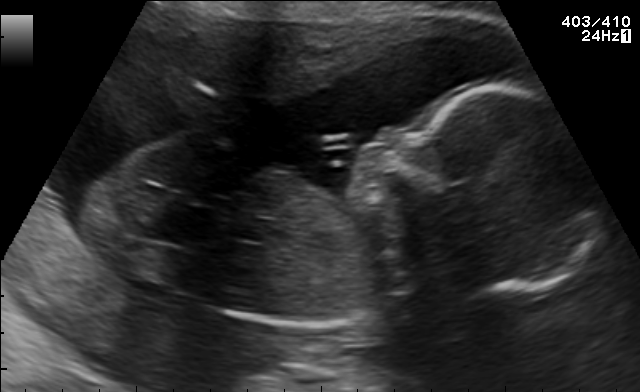
Classify this ultrasound image as one of these — fetal abdomen, fetal brain, fetal femur, fetal thorax, maternal cervix, or other. If it's fetal brain and one of the three standard brain planes (trans-thalamic, trans-cerebellum, trans-ventricular), name which.

Other